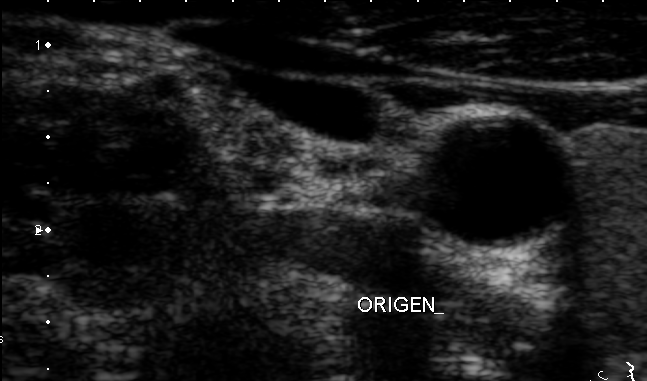
Classify this ultrasound image as one of these — fetal abdomen, fetal brain, fetal femur, fetal thorax, maternal cervix, or other. If it's fetal brain and one of the three standard brain planes (trans-thalamic, trans-cerebellum, trans-ventricular), name which.

Other